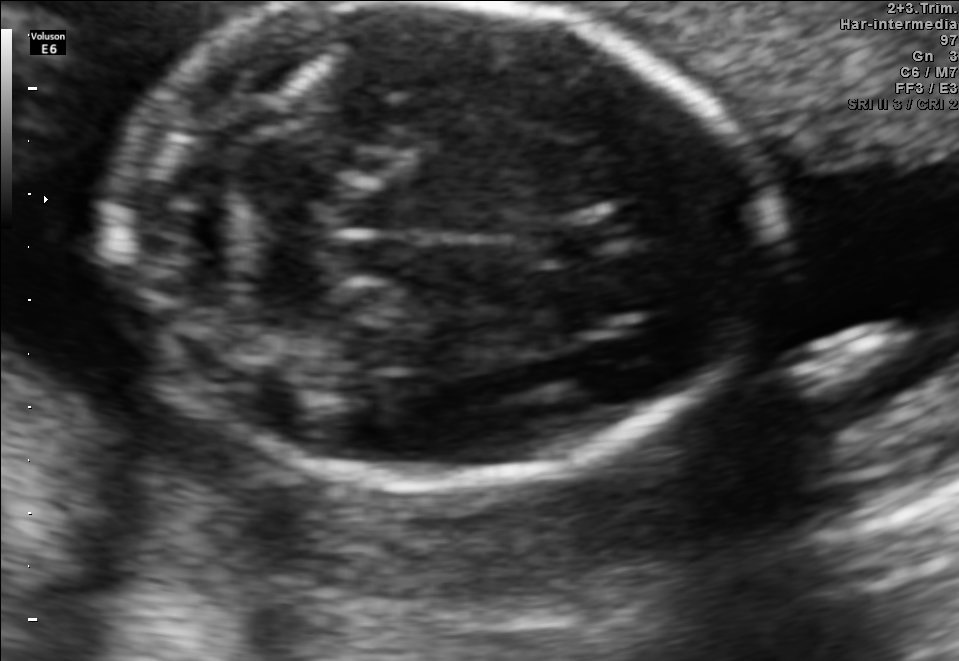
In this fetal brain, trans-cerebellum plane, give bounding boxes for the head outline, cavum septum pellucidum (CSP), and lateral ventricle (LV), where visible.

Head: [108,5,763,482]
CSP: [529,203,626,269]